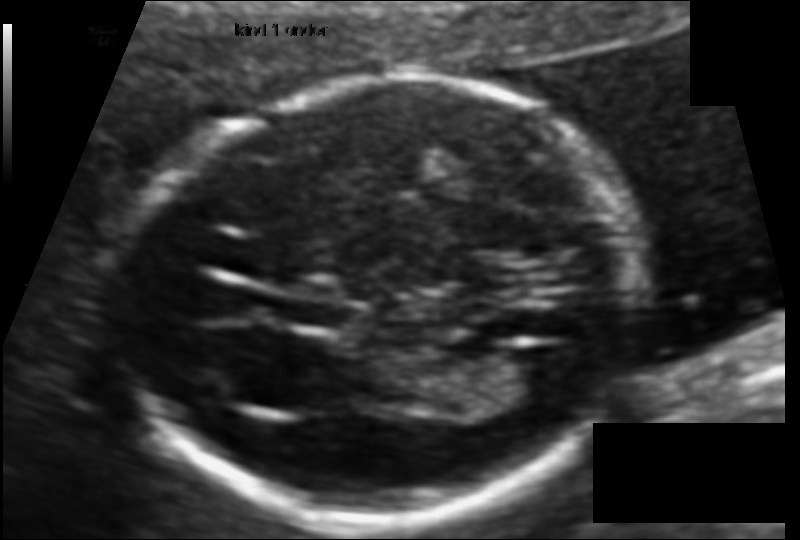
Estimate the fetal head circumference from this 2D ultrasound.

Head circumference: 148.9 mm (image width 75.7 mm).